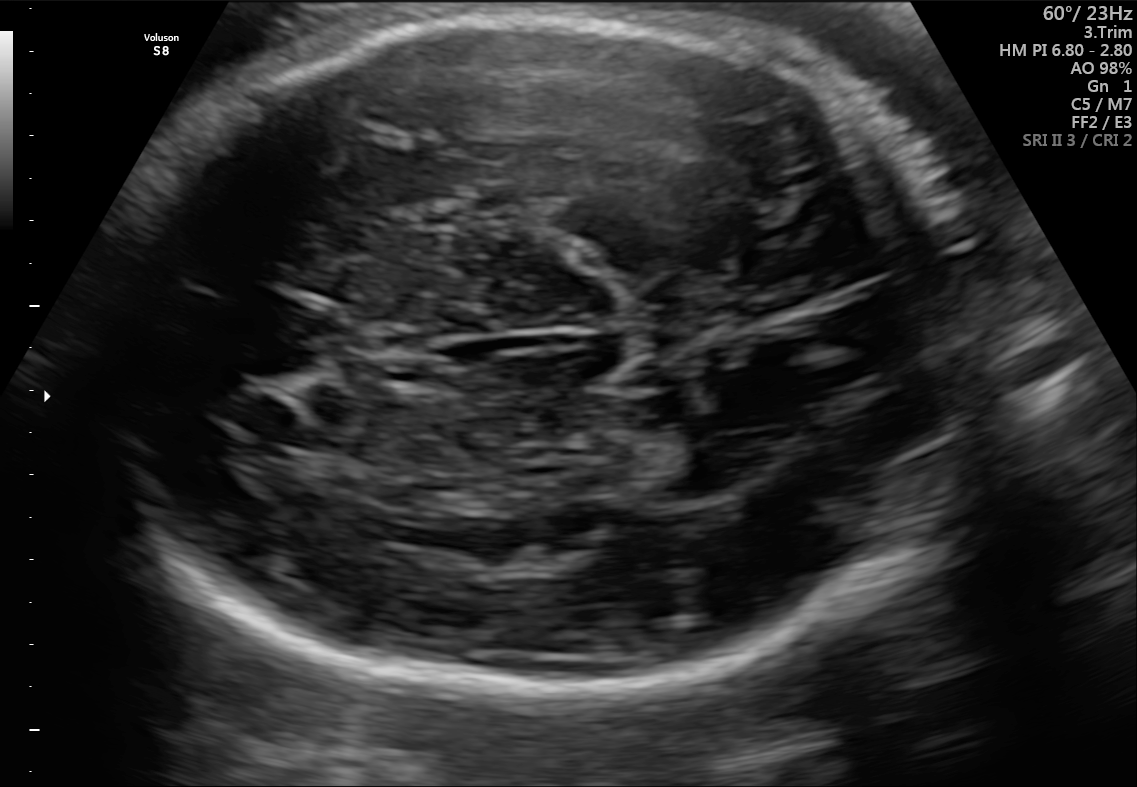
This is a 2D ultrasound frame. Does it show fetal abdomen, fetal brain, fetal femur, fetal thorax, maternal cervix, or other? If it's fetal brain and one of the three standard brain planes (trans-thalamic, trans-cerebellum, trans-ventricular), name which.

Fetal brain (trans-thalamic plane)